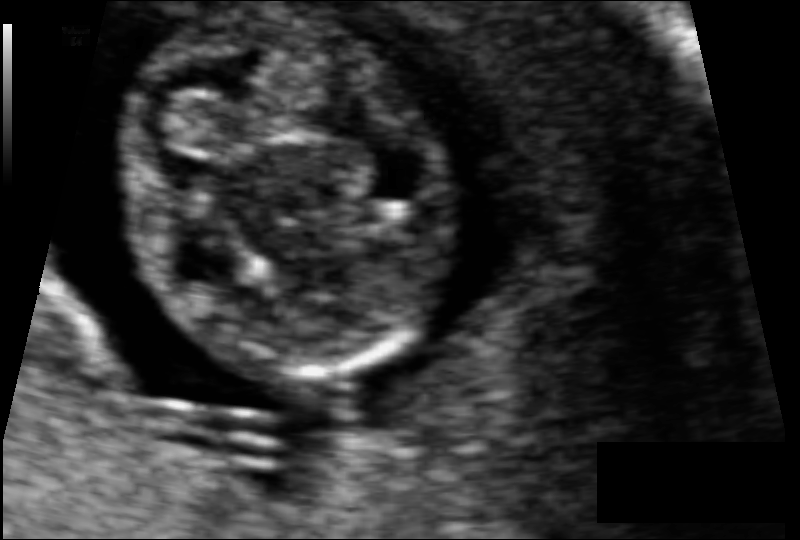
Estimate the fetal head circumference from this 2D ultrasound. Image width: 49.6 mm.

Head circumference: 68.8 mm.